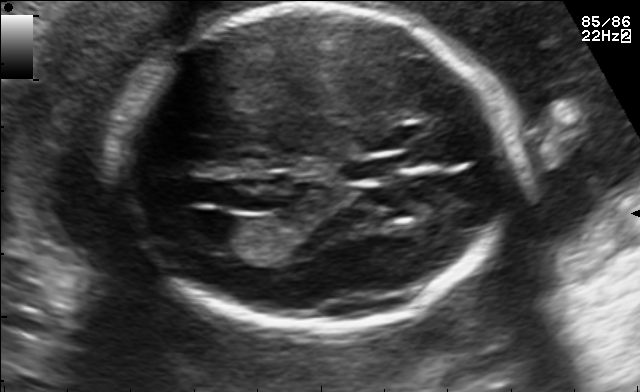
Fetal brain, trans-ventricular plane. Locate the lateral ventricle.

Lateral ventricle: [169,206,251,256]